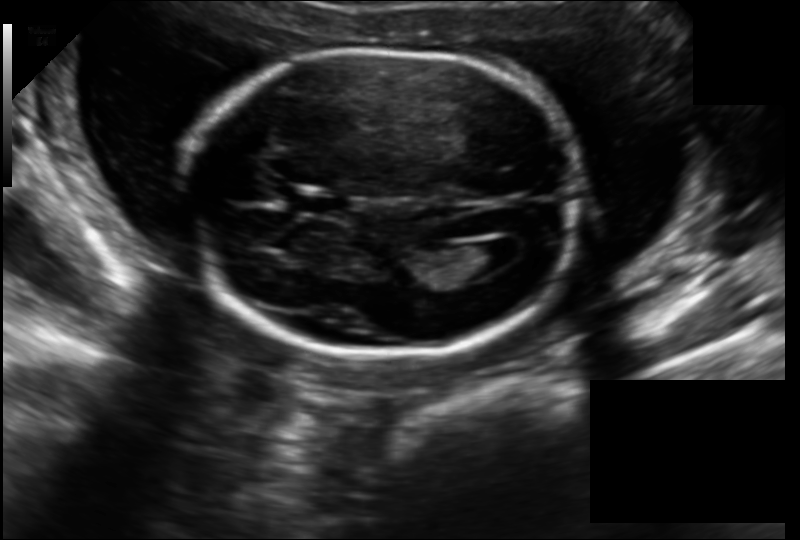
In this fetal head ultrasound, give the bounding box of the cavum septum pellucidum. Image width: 125.8 mm.

[290,191,351,218]